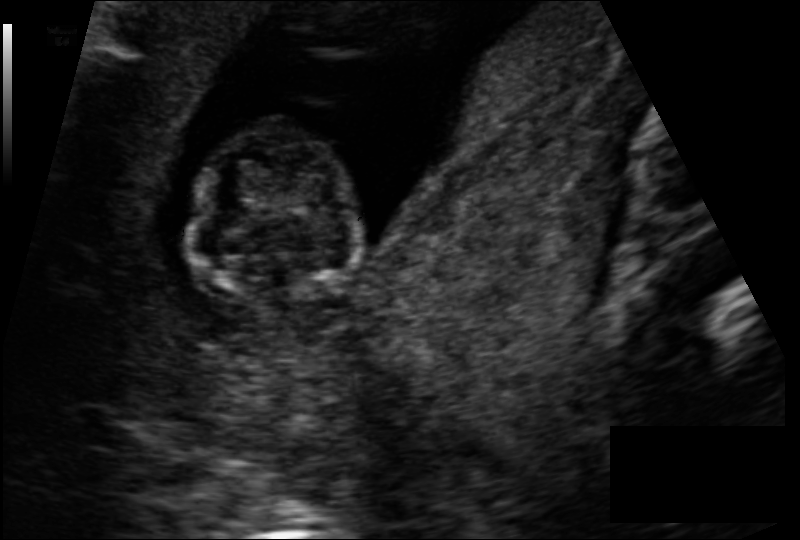
In this fetal head ultrasound, give the bounding box of the fetal head. Image width: 90.4 mm.

[194,123,360,305]